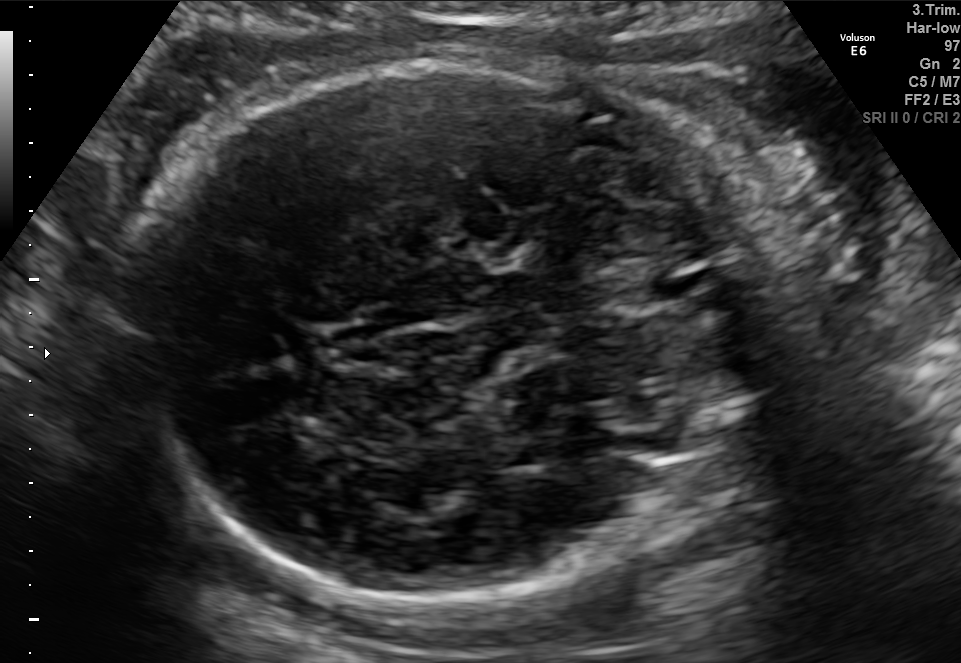
This is a 2D ultrasound frame. Does it show fetal abdomen, fetal brain, fetal femur, fetal thorax, maternal cervix, or other? If it's fetal brain and one of the three standard brain planes (trans-thalamic, trans-cerebellum, trans-ventricular), name which.

Fetal brain (trans-cerebellum plane)